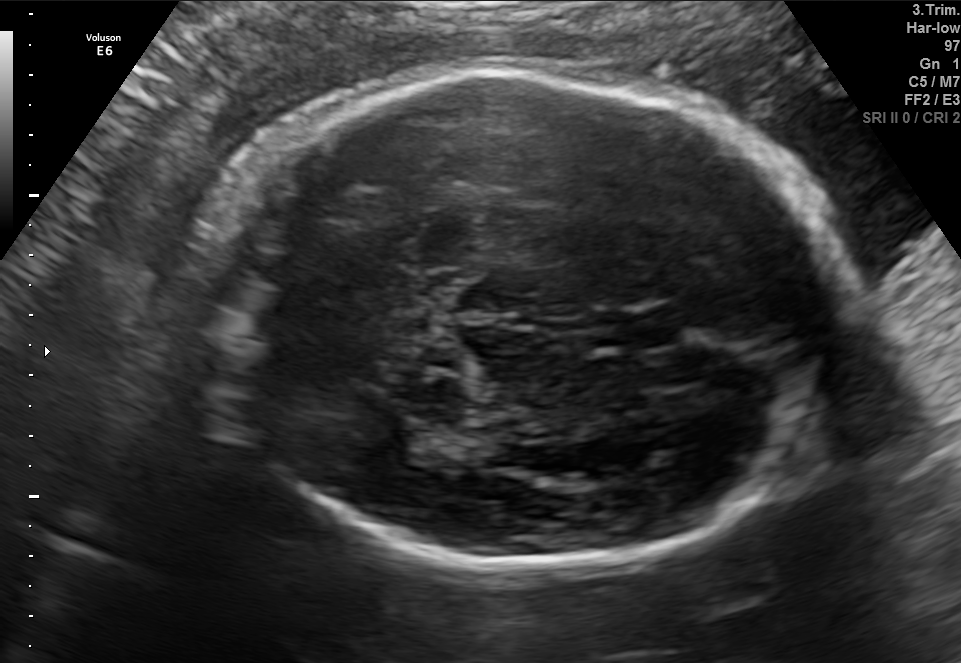
Fetal brain, trans-thalamic plane. Locate the cavum septum pellucidum.

CSP: [590,310,676,351]